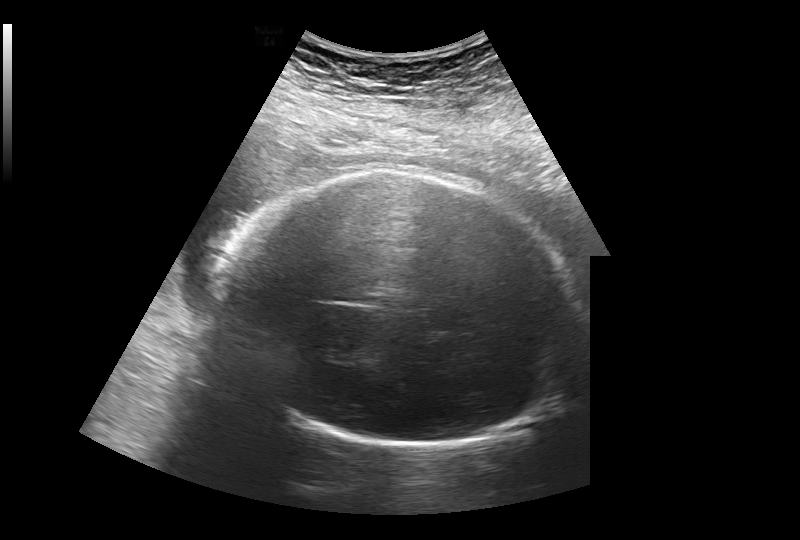
Estimate the fetal head circumference from this 2D ultrasound.

Head circumference: 314.3 mm (image width 246.2 mm).